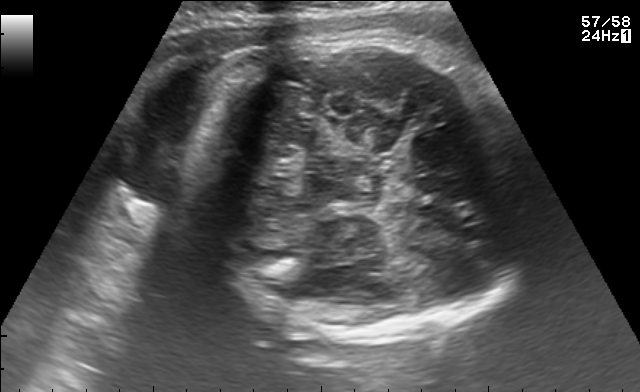
Fetal brain, trans-thalamic plane. Give [x1,y1,x2,y2] bounding boxes for each visible structure among: fetal head, CSP, LV.

Head: [186,36,531,334]